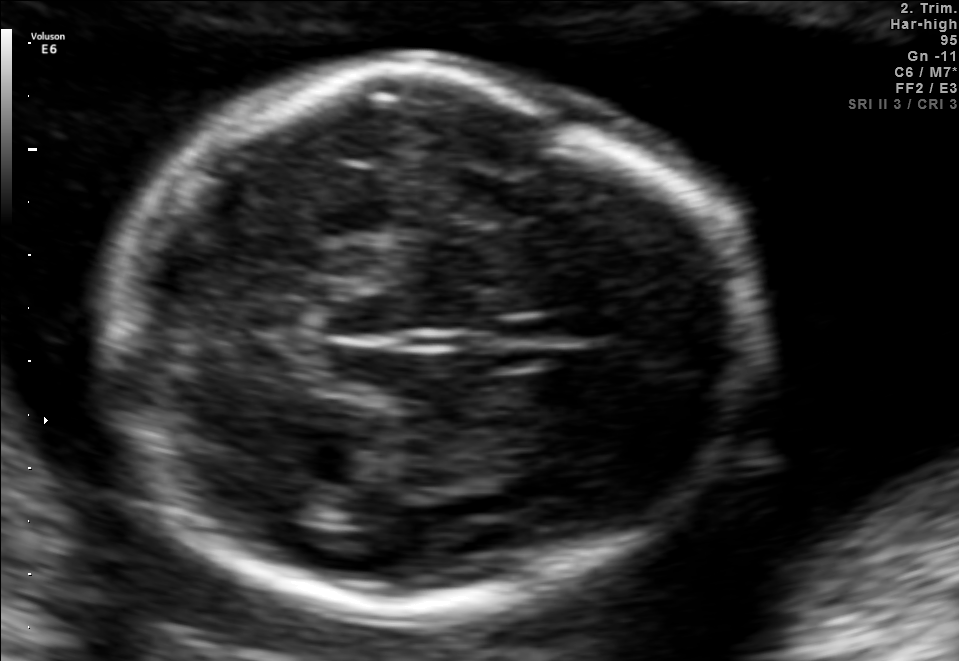
Fetal brain, trans-thalamic plane. Give [x1,y1,x2,y2] bounding boxes for each visible structure among: fetal head, CSP, LV.

Head: [100,72,751,611]
Lateral ventricle: [281,480,352,527]